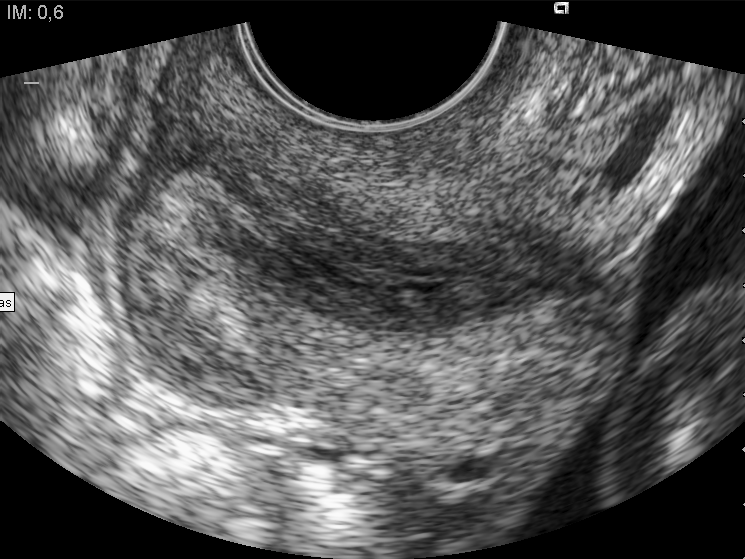
Identify the standard plane in this ultrasound image: fetal abdomen, fetal brain, fetal femur, fetal thorax, maternal cervix, or other. If it's fetal brain and one of the three standard brain planes (trans-thalamic, trans-cerebellum, trans-ventricular), name which.

Maternal cervix